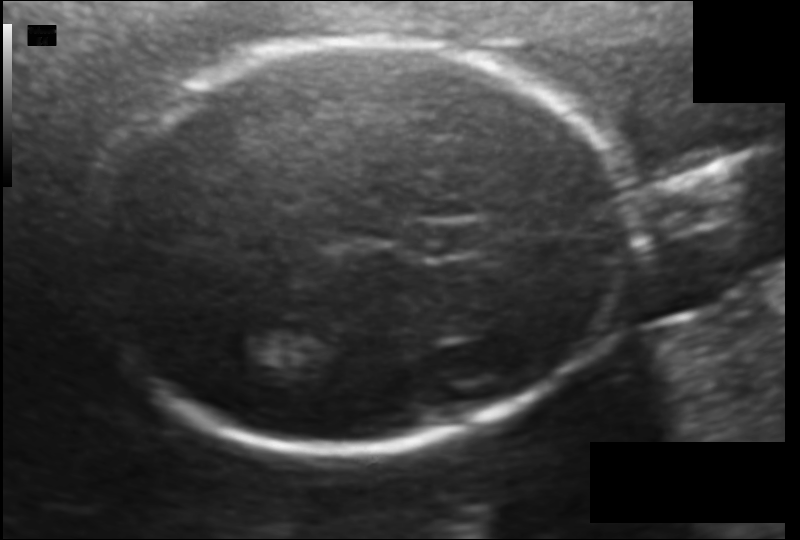
Fetal head ultrasound. Image width: 90.8 mm. Where is the cavum septum pellucidum?

CSP bounding box: [414,217,487,261]